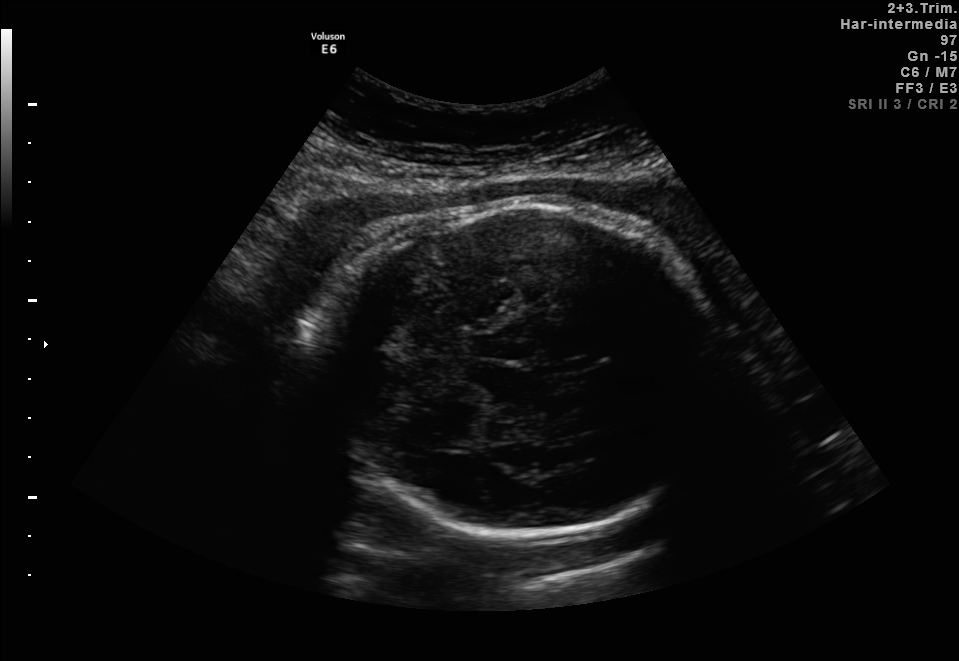
Fetal brain, trans-thalamic plane. Locate the fetal head and, if visible, the cavum septum pellucidum (CSP) and lateral ventricle (LV). Give bounding boxes as [x1,y1,x2,y2].

Head: [310,198,721,539]